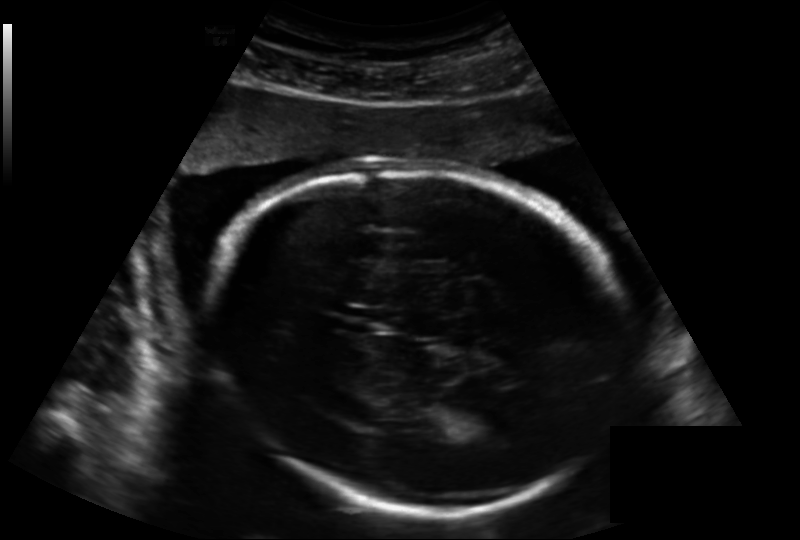
Measure the fetal head circumference shown in this ultrasound image. Image width: 150.3 mm.

Head circumference: 230.6 mm.